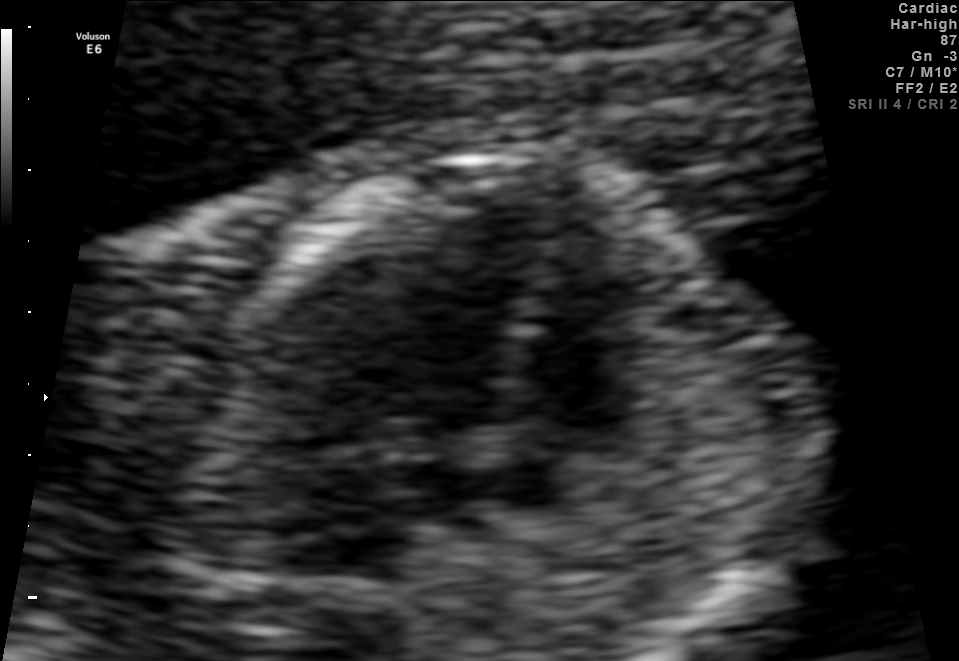
Which standard ultrasound plane is shown: fetal abdomen, fetal brain, fetal femur, fetal thorax, maternal cervix, or other? If it's fetal brain and one of the three standard brain planes (trans-thalamic, trans-cerebellum, trans-ventricular), name which.

Fetal thorax